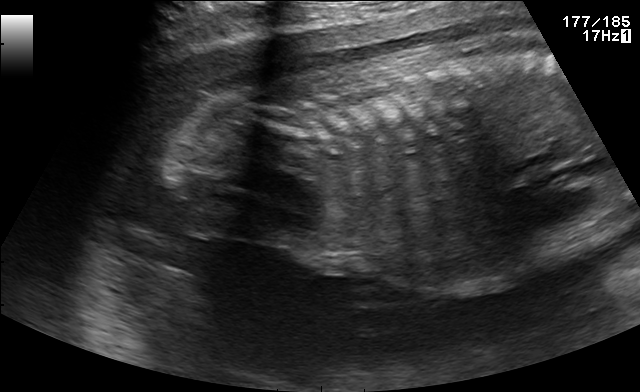
Identify the standard plane in this ultrasound image: fetal abdomen, fetal brain, fetal femur, fetal thorax, maternal cervix, or other. If it's fetal brain and one of the three standard brain planes (trans-thalamic, trans-cerebellum, trans-ventricular), name which.

Other